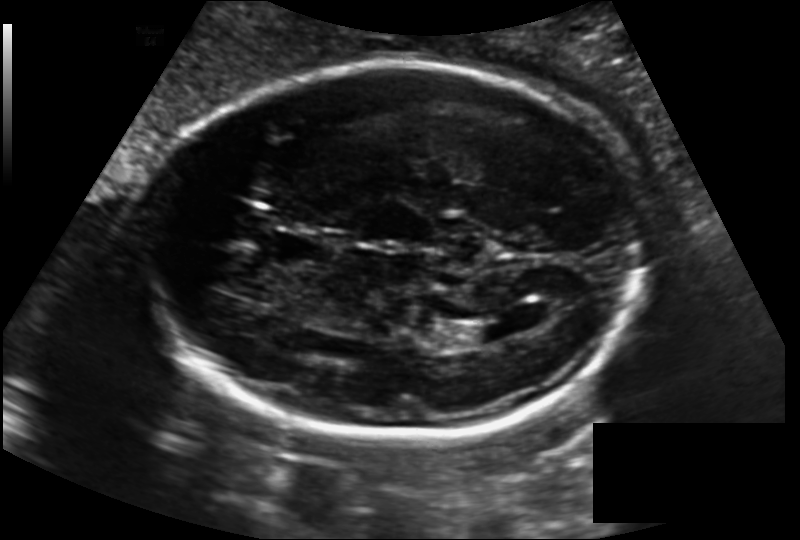
Fetal head ultrasound. Image width: 130.6 mm. Where is the lateral ventricle?

Lateral ventricle bounding box: [459,318,510,348]